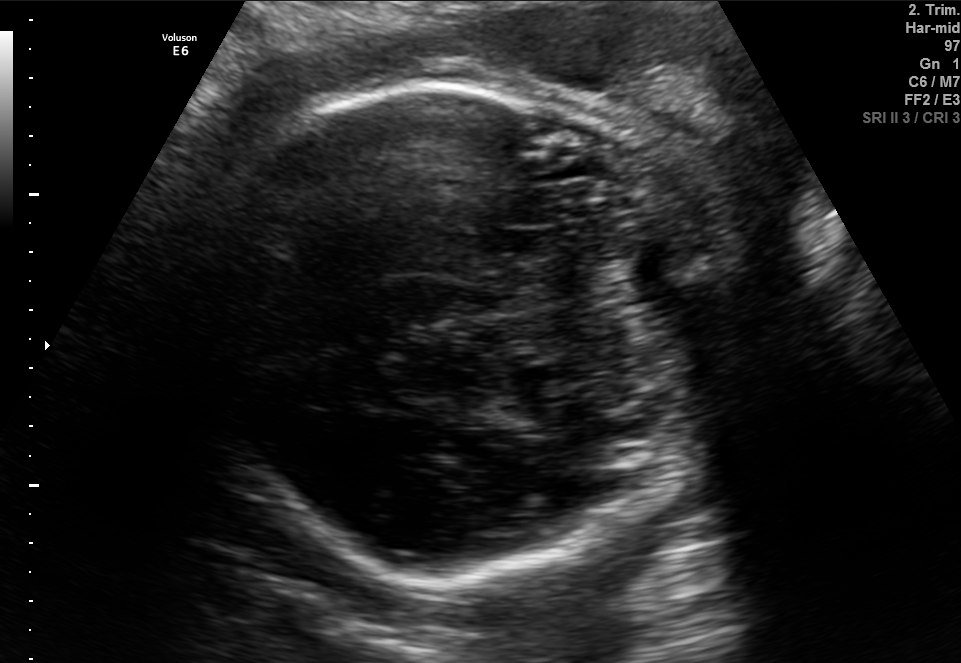
In this fetal brain, trans-cerebellum plane, give the bounding box of the fetal head.

[204,80,710,581]